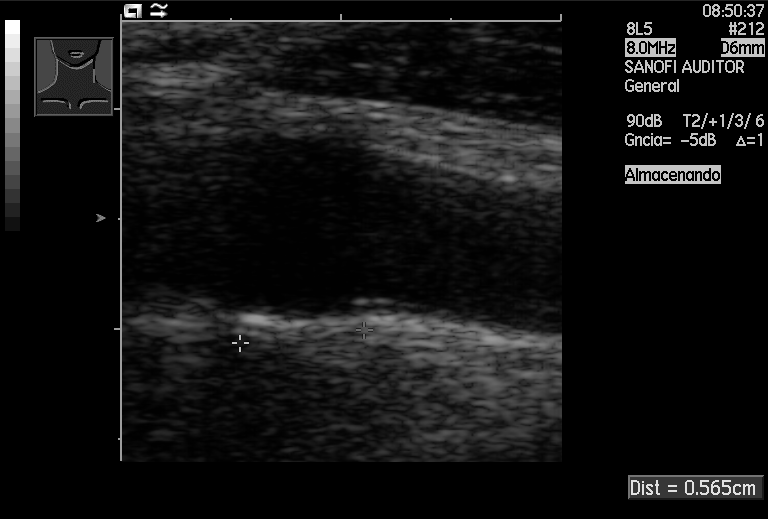
Identify the standard plane in this ultrasound image: fetal abdomen, fetal brain, fetal femur, fetal thorax, maternal cervix, or other. If it's fetal brain and one of the three standard brain planes (trans-thalamic, trans-cerebellum, trans-ventricular), name which.

Other